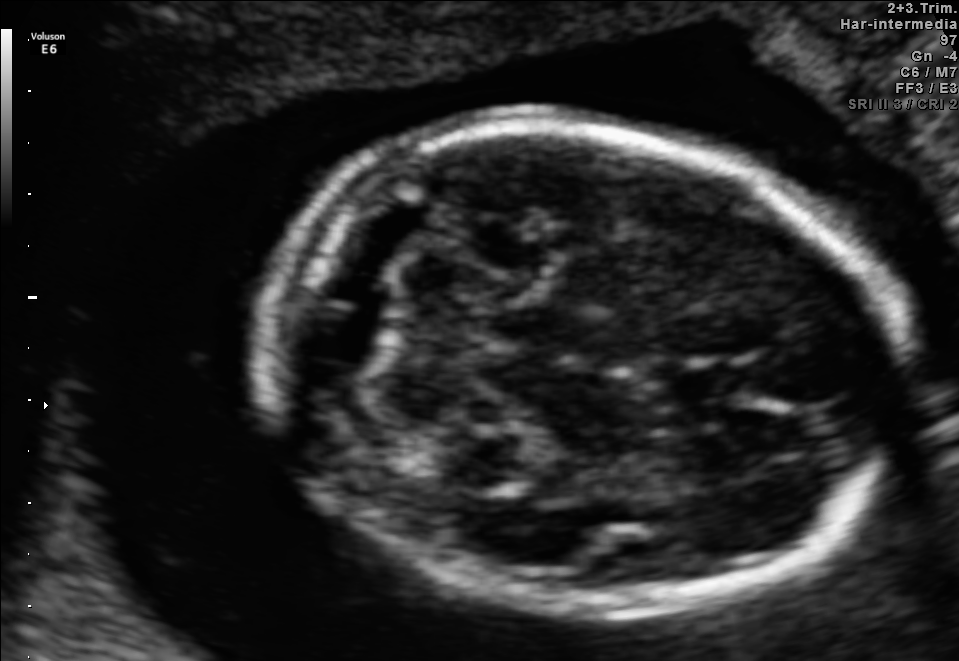
In this fetal brain, trans-cerebellum plane, give bounding boxes for the head outline, cavum septum pellucidum (CSP), and lateral ventricle (LV), where visible.

Head: [260,127,909,614]
CSP: [663,355,752,407]